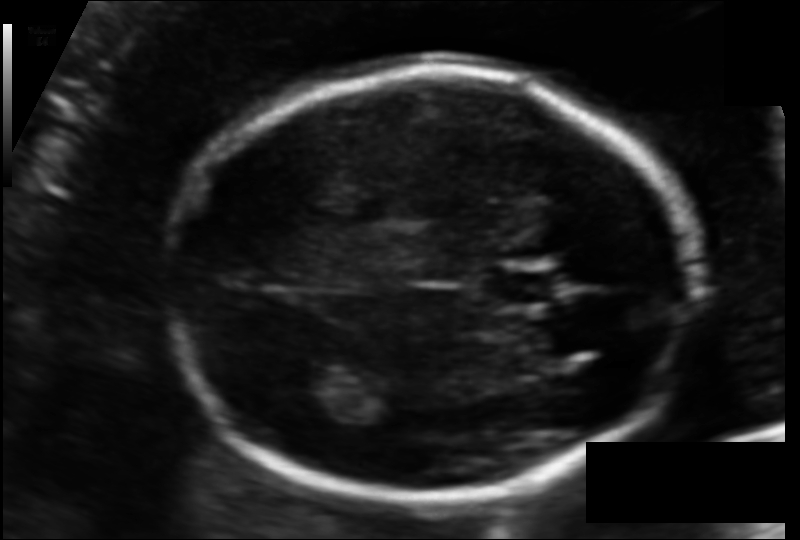
Fetal head ultrasound. Image width: 86.2 mm. Give [x1,y1,x2,y2] bounding boxes for each visible structure among: fetal head, CSP, LV.

Head: [161,74,692,496]
CSP: [489,268,561,306]